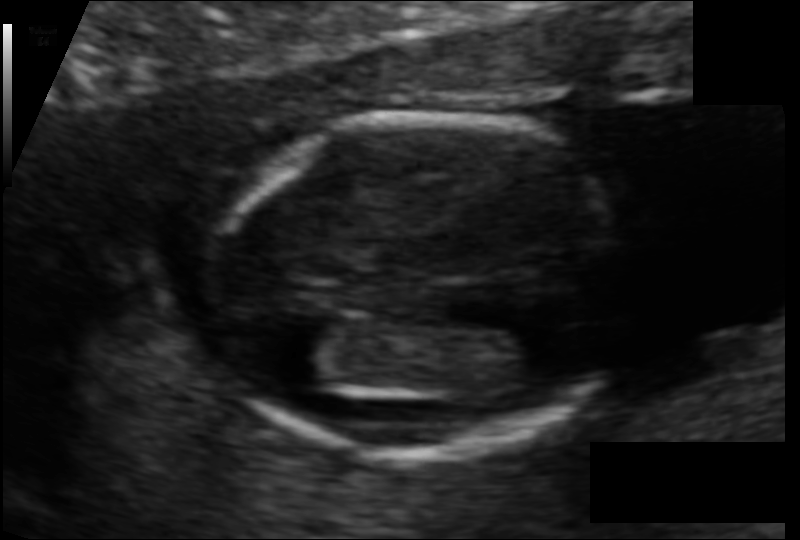
Fetal head ultrasound. Image width: 65.5 mm. Locate the fetal head and, if visible, the cavum septum pellucidum (CSP) and lateral ventricle (LV). Give bounding boxes as [x1,y1,x2,y2].

Head: [210,110,630,457]